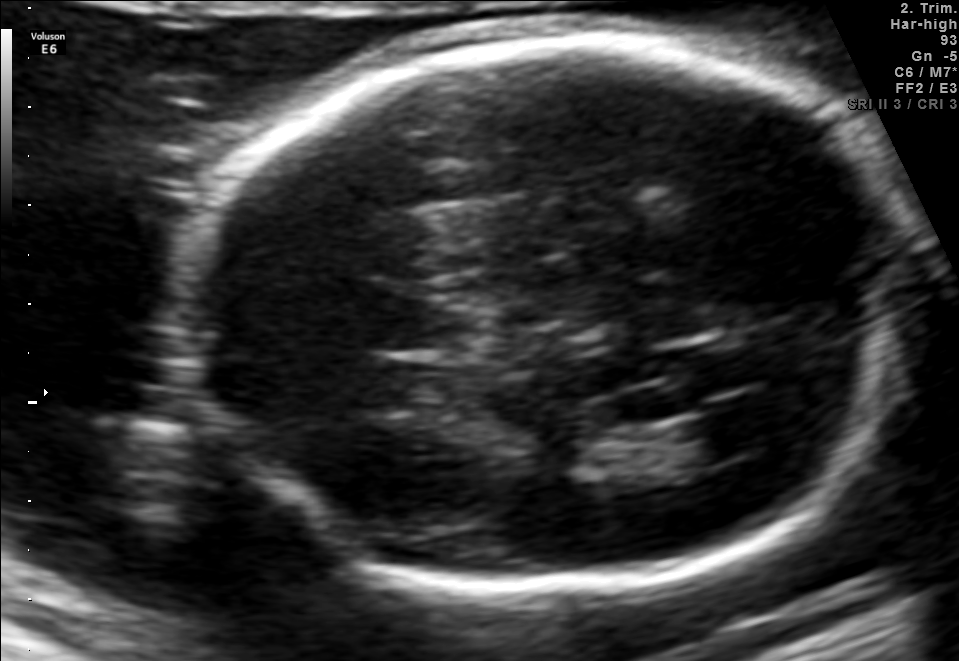
Fetal brain, trans-ventricular plane. Locate the lateral ventricle.

Lateral ventricle: [670,390,788,476]